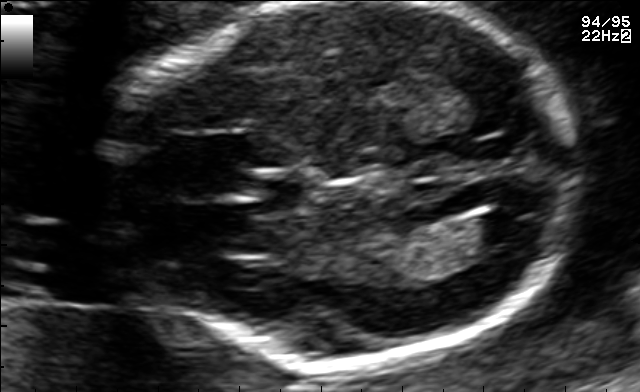
This is a 2D ultrasound frame. Does it show fetal abdomen, fetal brain, fetal femur, fetal thorax, maternal cervix, or other? If it's fetal brain and one of the three standard brain planes (trans-thalamic, trans-cerebellum, trans-ventricular), name which.

Fetal brain (trans-ventricular plane)